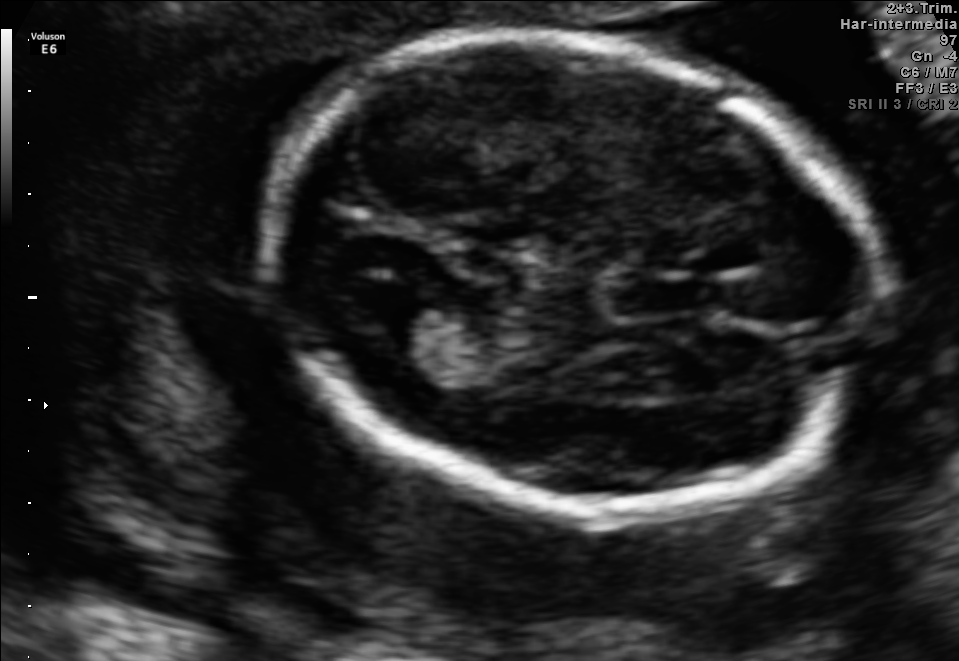
Fetal brain, trans-ventricular plane. Locate the fetal head and, if visible, the cavum septum pellucidum (CSP) and lateral ventricle (LV). Give bounding boxes as [x1,y1,x2,y2].

Head: [251,23,888,528]